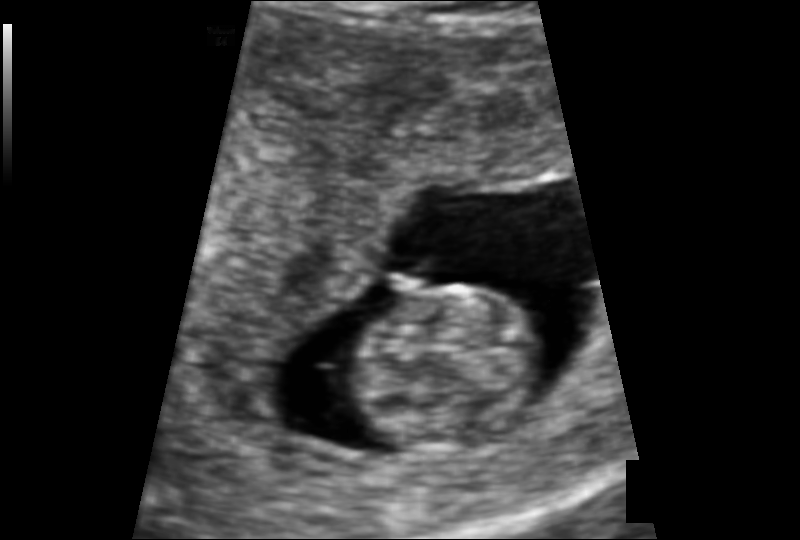
From this fetal ultrasound, estimate the head circumference (image width 87.5 mm).

Head circumference: 62.8 mm.